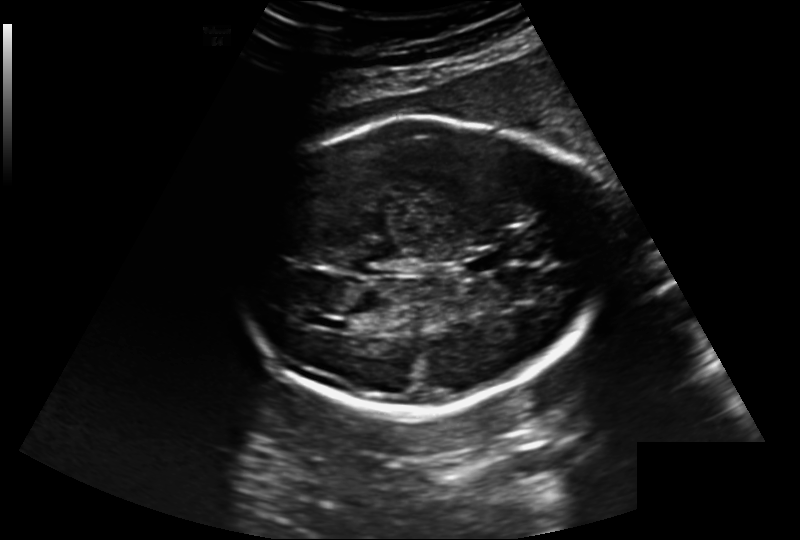
Fetal head ultrasound. Image width: 175.6 mm. Locate the lateral ventricle.

Lateral ventricle: [315,314,351,334]